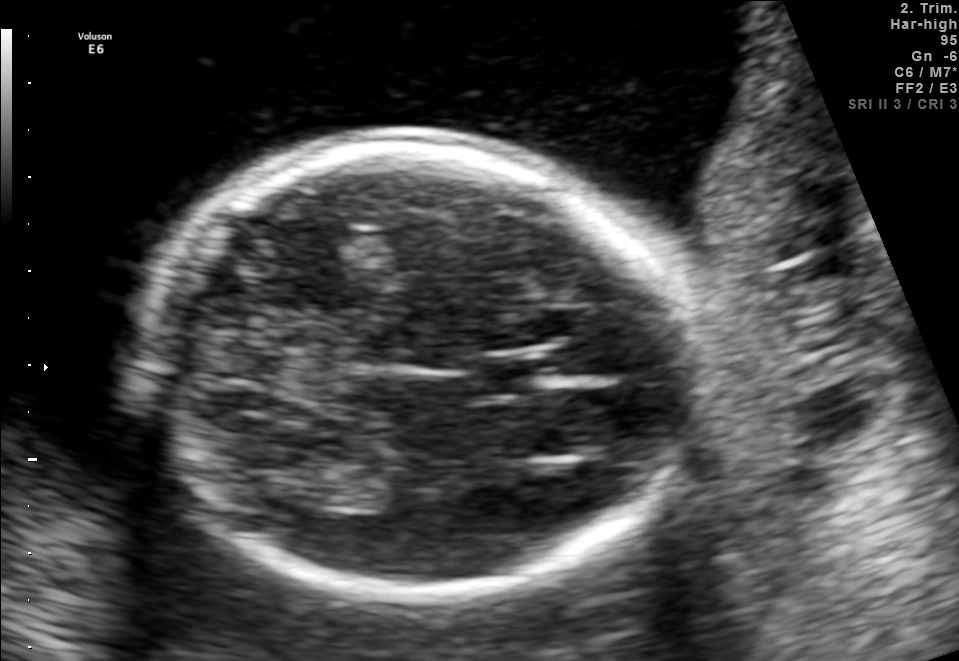
Fetal brain, trans-thalamic plane. Locate the cavum septum pellucidum.

CSP: [475,358,545,398]